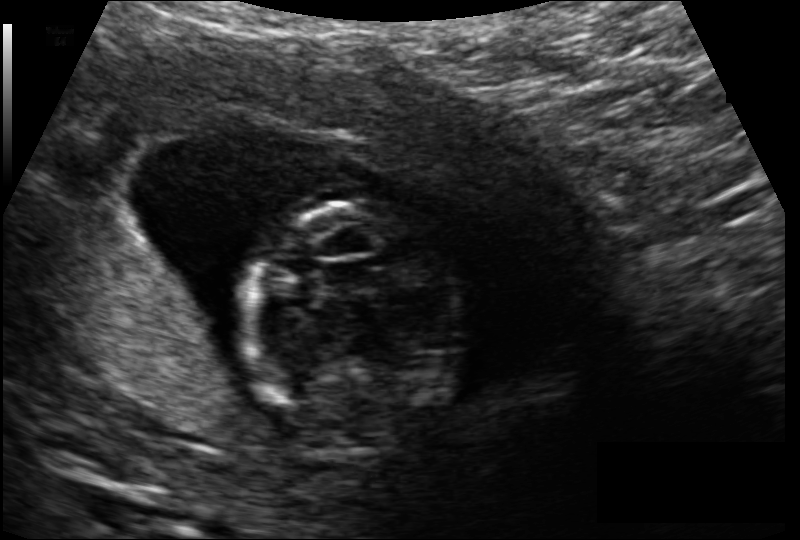
In this fetal head ultrasound, give bounding boxes for the head outline, cavum septum pellucidum (CSP), and lateral ventricle (LV), where visible. Image width: 94.0 mm.

Head: [241,199,467,455]